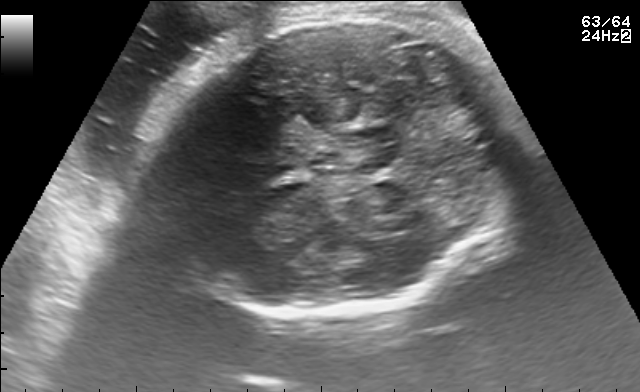
Fetal brain, trans-cerebellum plane. Give [x1,y1,x2,y2] bounding boxes for each visible structure among: fetal head, CSP, LV.

Head: [151,13,519,317]